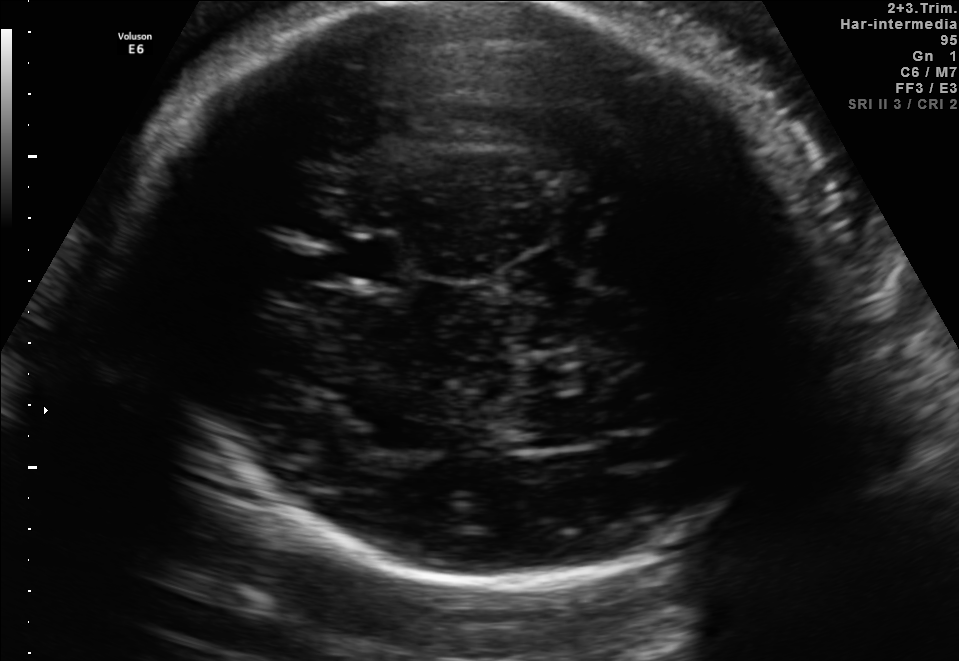
Which standard ultrasound plane is shown: fetal abdomen, fetal brain, fetal femur, fetal thorax, maternal cervix, or other? If it's fetal brain and one of the three standard brain planes (trans-thalamic, trans-cerebellum, trans-ventricular), name which.

Fetal brain (trans-thalamic plane)